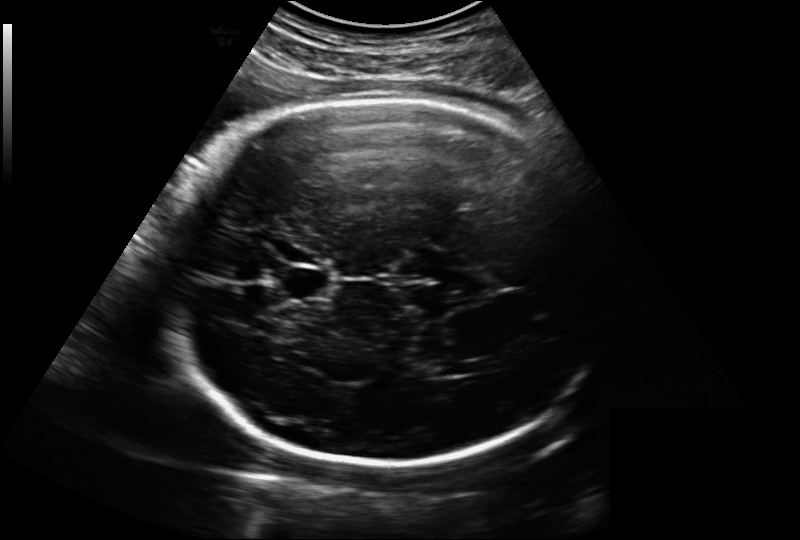
Estimate the fetal head circumference from this 2D ultrasound. Image width: 176.5 mm.

Head circumference: 291.4 mm.